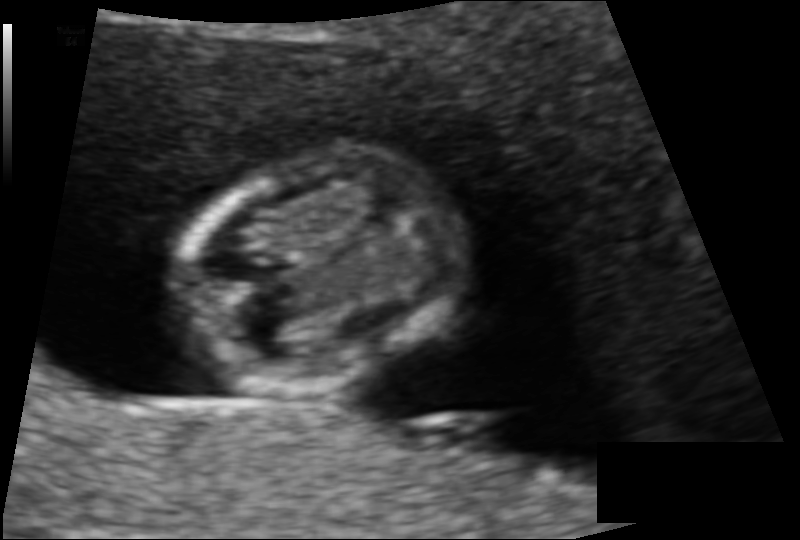
What is the fetal head circumference? Image width is 68.5 mm.

74.0 mm